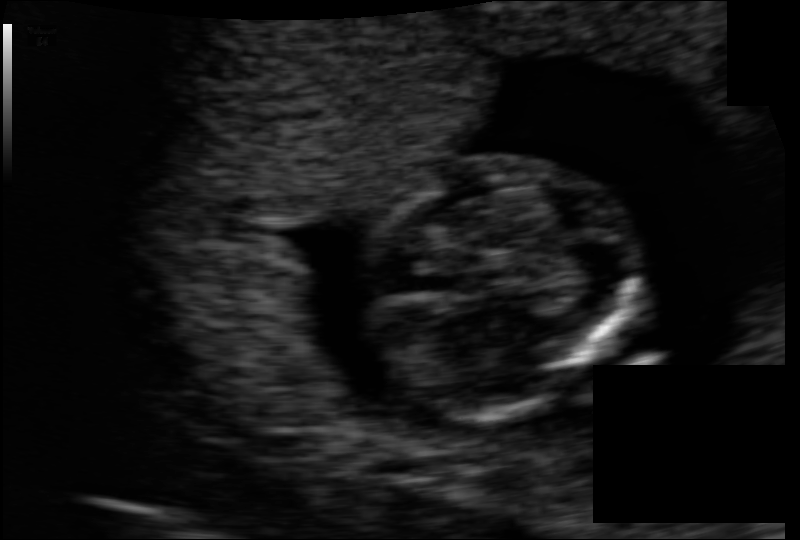
From this fetal ultrasound, estimate the head circumference (image width 66.6 mm).

Head circumference: 71.9 mm.